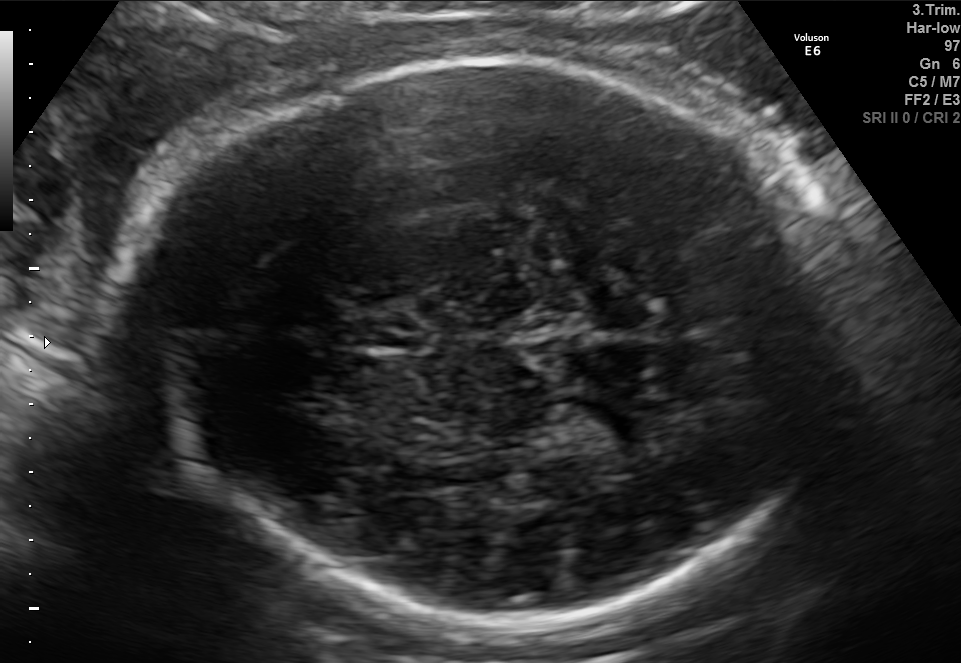
Fetal brain, trans-thalamic plane. Give [x1,y1,x2,y2] bounding boxes for each visible structure among: fetal head, CSP, LV.

Head: [123,57,844,620]